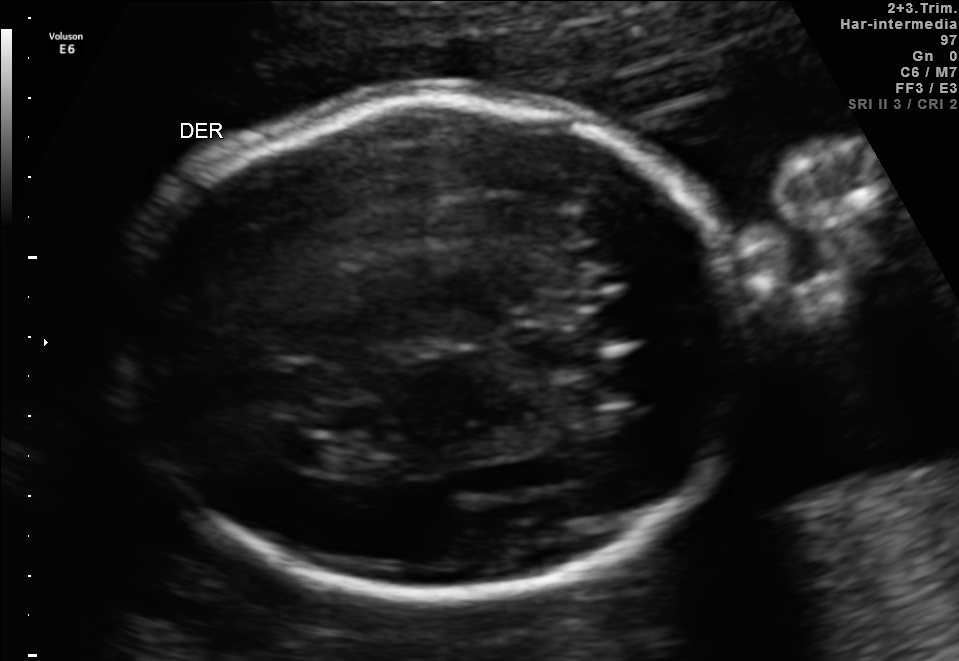
In this fetal brain, trans-ventricular plane, give bounding boxes for the head outline, cavum septum pellucidum (CSP), and lateral ventricle (LV), where visible.

Head: [105,86,770,603]